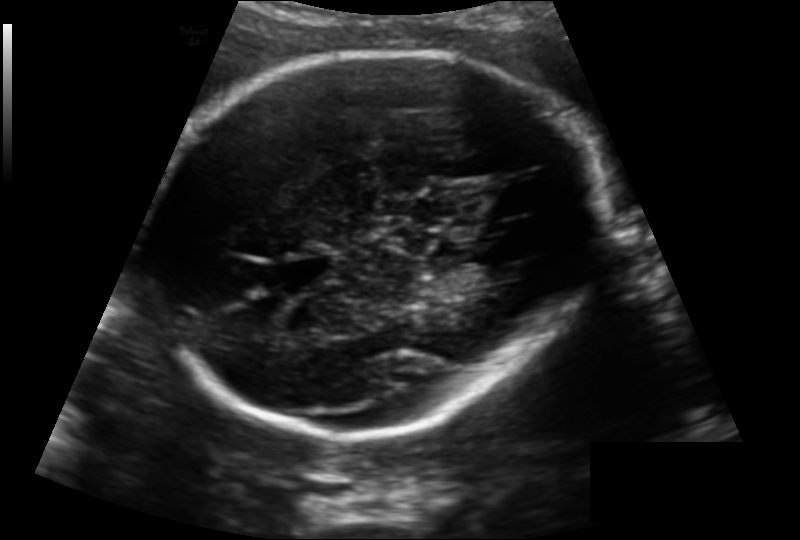
What is the fetal head circumference? Image width is 130.3 mm.

222.3 mm